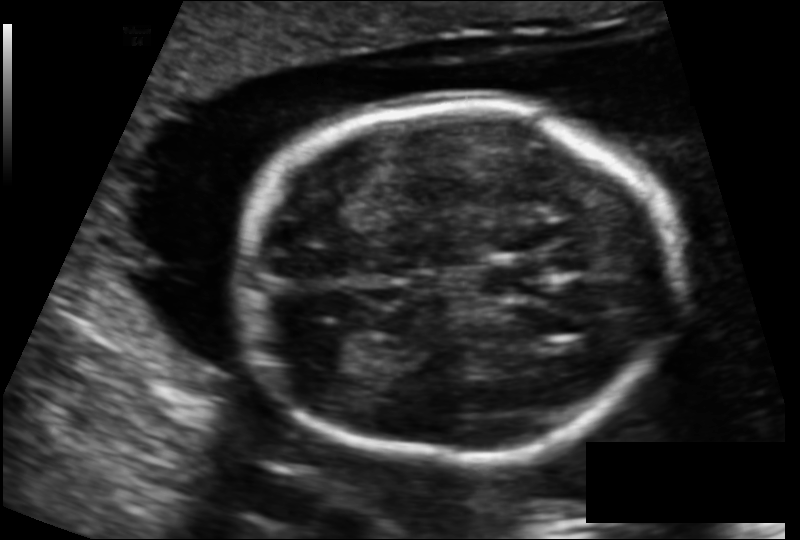
In this fetal head ultrasound, give bounding boxes for the head outline, cavum septum pellucidum (CSP), and lateral ventricle (LV), where visible. Image width: 104.4 mm.

Head: [239,105,677,462]
CSP: [485,264,548,297]
Lateral ventricle: [294,319,388,377]